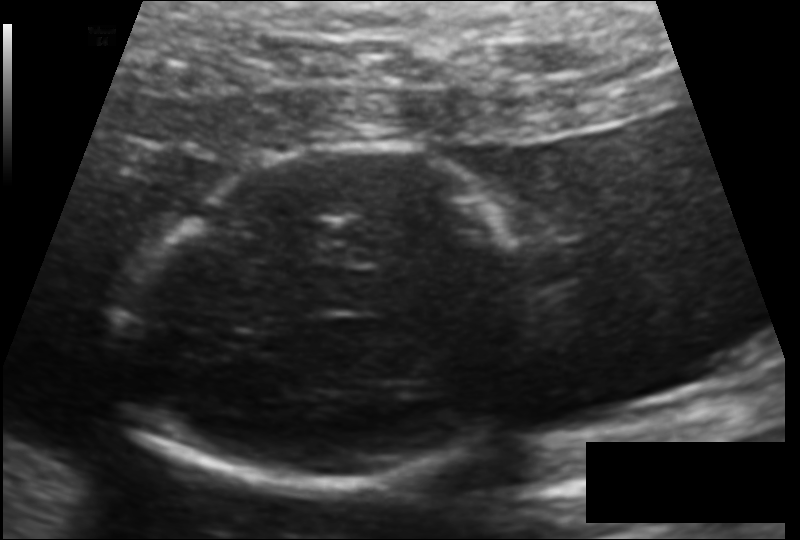
In this fetal head ultrasound, give the bounding box of the fetal head. Image width: 99.4 mm.

[126,148,527,490]